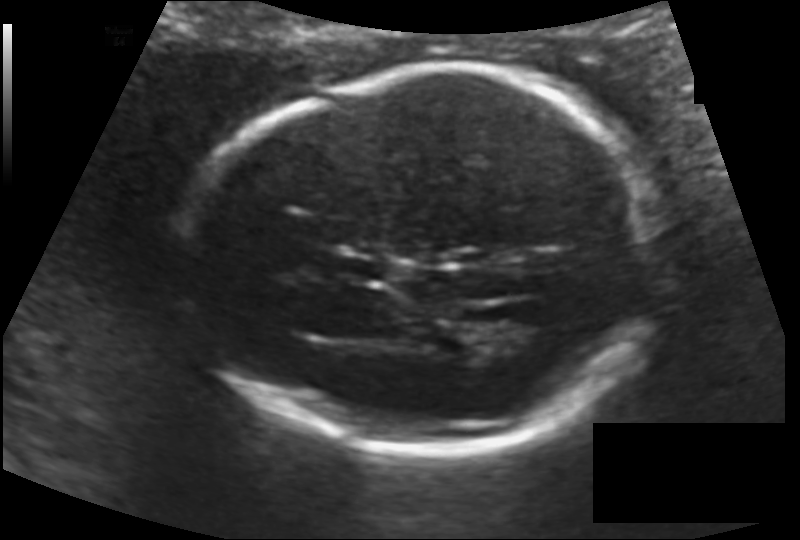
Fetal head ultrasound. Image width: 102.3 mm. Where is the lateral ventricle?

Lateral ventricle bounding box: [483,308,552,359]